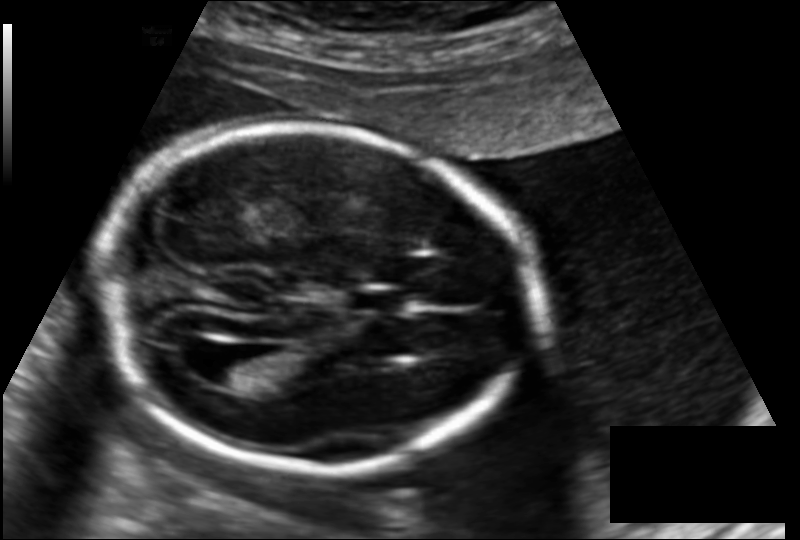
In this fetal head ultrasound, give the bounding box of the fetal head. Image width: 115.9 mm.

[96,126,536,470]